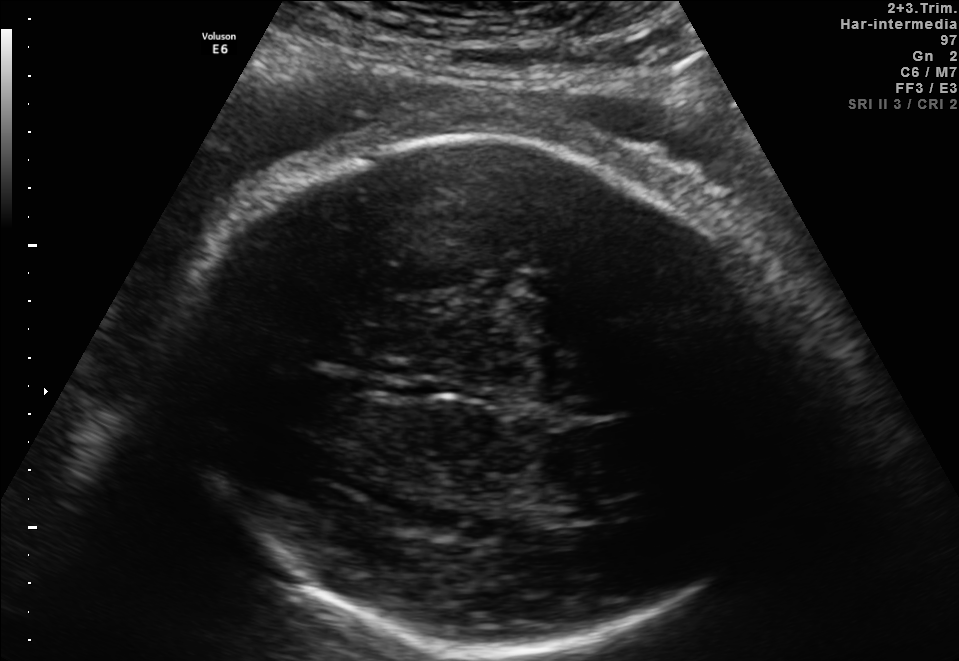
Which standard ultrasound plane is shown: fetal abdomen, fetal brain, fetal femur, fetal thorax, maternal cervix, or other? If it's fetal brain and one of the three standard brain planes (trans-thalamic, trans-cerebellum, trans-ventricular), name which.

Fetal brain (trans-thalamic plane)